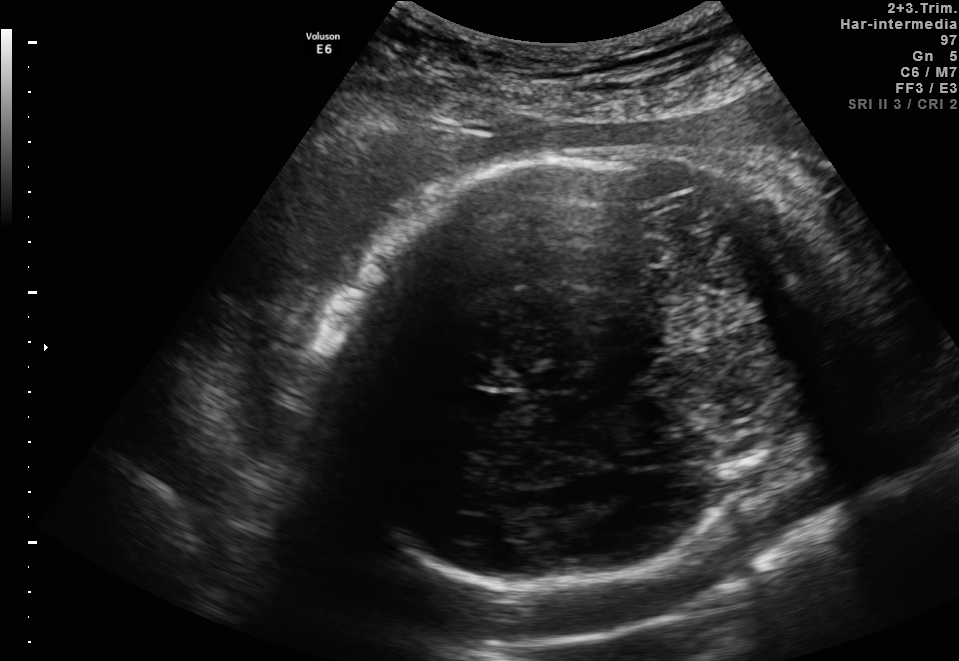
Fetal brain, trans-thalamic plane. Locate the fetal head.

Head: [323,148,806,587]